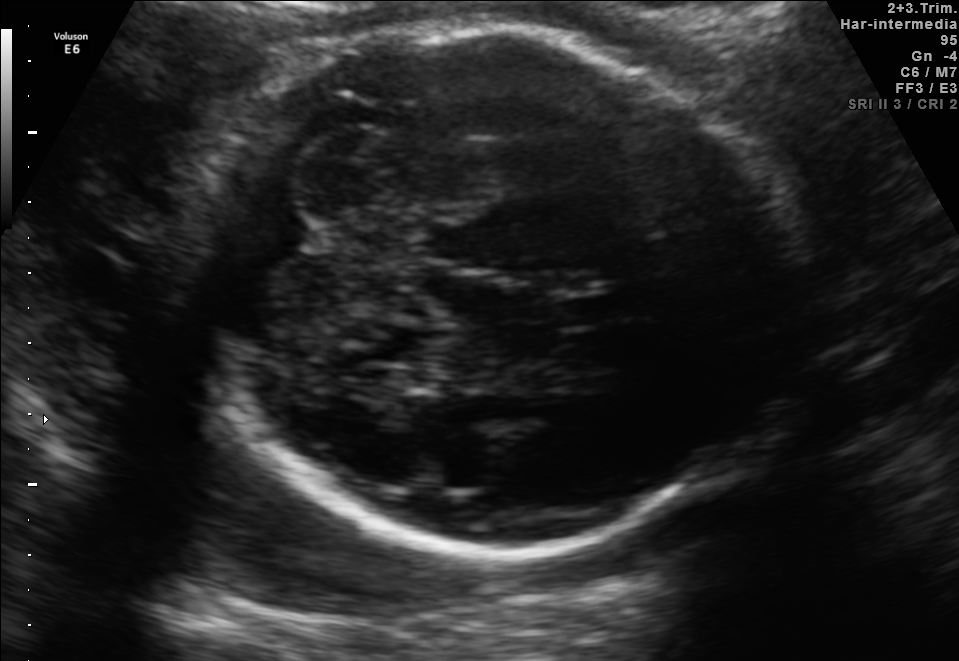
Fetal brain, trans-cerebellum plane. Locate the fetal head and, if visible, the cavum septum pellucidum (CSP) and lateral ventricle (LV). Give bounding boxes as [x1,y1,x2,y2].

Head: [182,24,789,547]